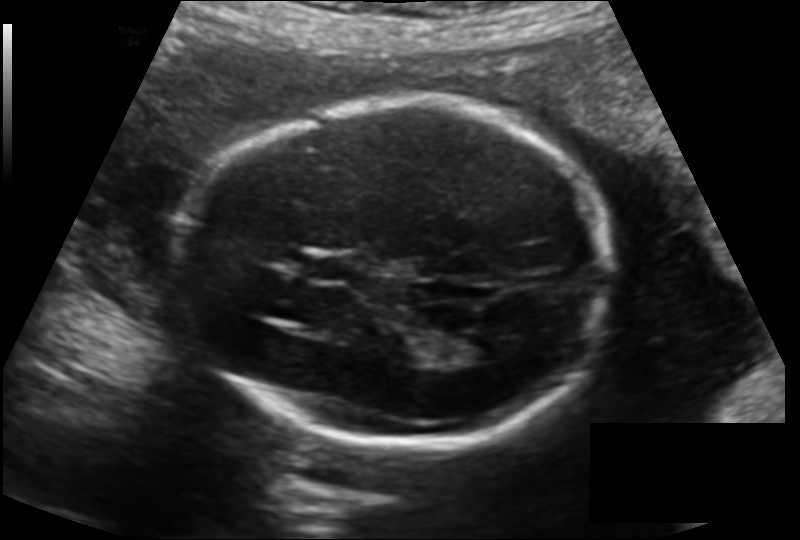
In this fetal head ultrasound, give bounding boxes for the head outline, cavum septum pellucidum (CSP), and lateral ventricle (LV), where visible. Image width: 115.3 mm.

Head: [177,101,610,444]
CSP: [309,256,362,282]
Lateral ventricle: [446,329,504,366]